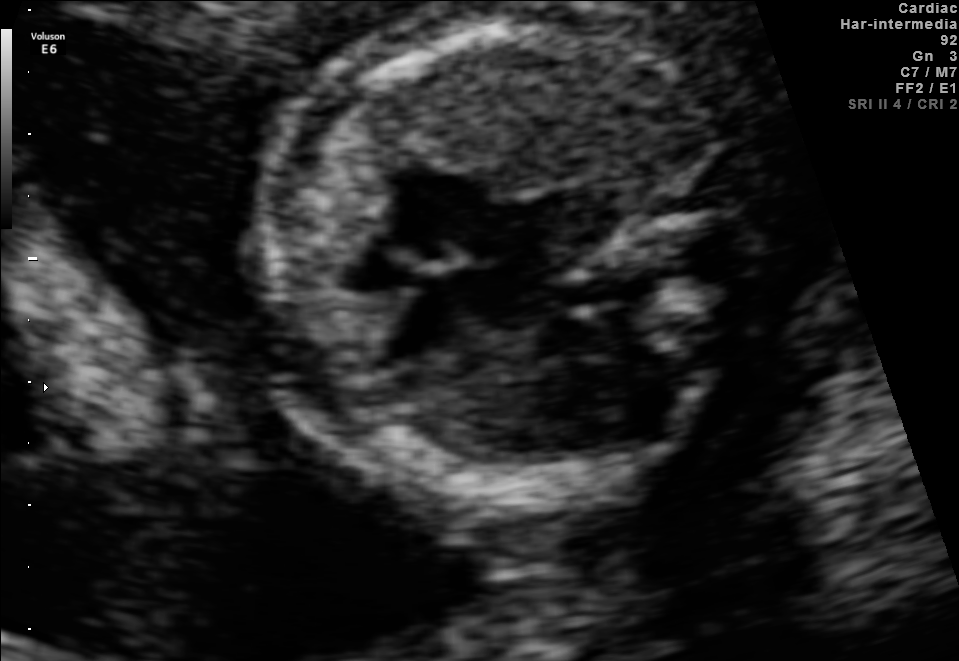
Which standard ultrasound plane is shown: fetal abdomen, fetal brain, fetal femur, fetal thorax, maternal cervix, or other? If it's fetal brain and one of the three standard brain planes (trans-thalamic, trans-cerebellum, trans-ventricular), name which.

Fetal thorax